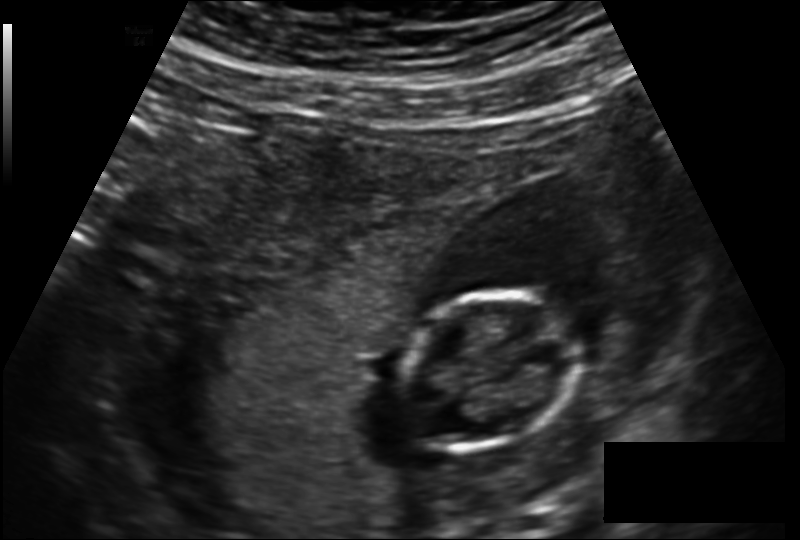
Estimate the fetal head circumference from this 2D ultrasound. Image width: 128.2 mm.

Head circumference: 89.8 mm.